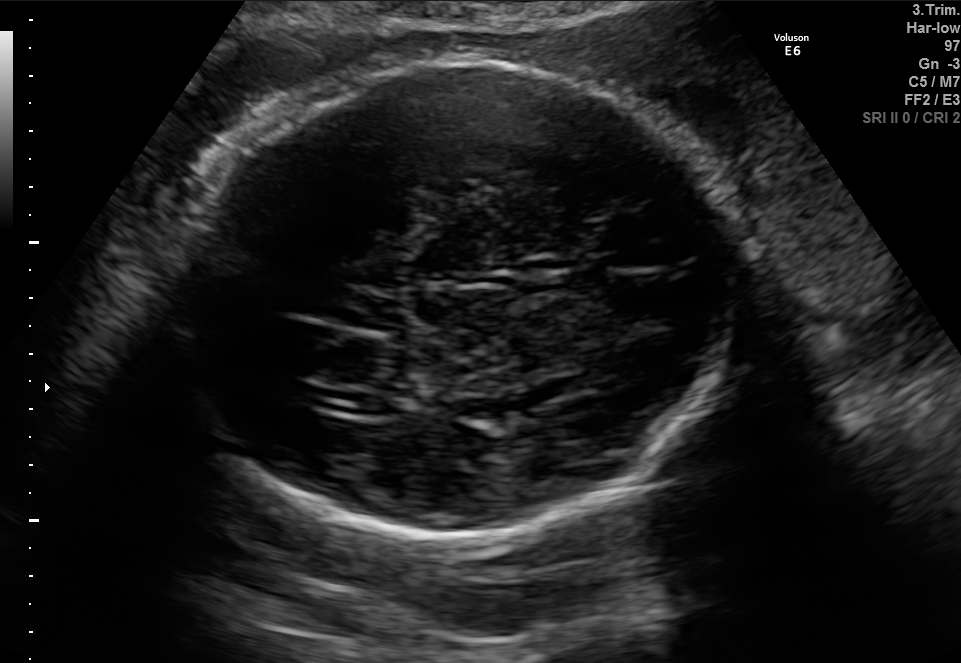
Fetal brain, trans-ventricular plane. Where is the fetal head?

Head bounding box: [153,55,756,544]